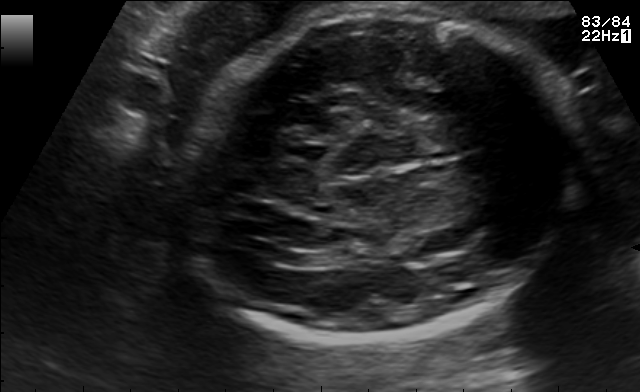
Fetal brain, trans-ventricular plane. Locate the fetal head.

Head: [176,7,578,345]